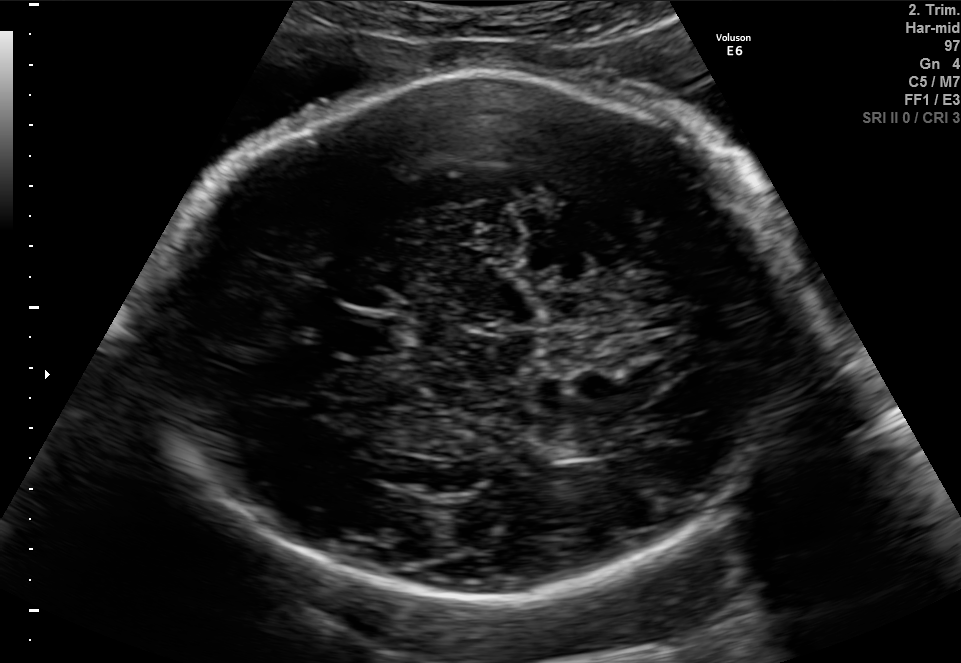
Fetal brain, trans-thalamic plane. Locate the fetal head and, if visible, the cavum septum pellucidum (CSP) and lateral ventricle (LV). Give bounding boxes as [x1,y1,x2,y2].

Head: [153,71,814,594]
CSP: [341,314,397,355]
Lateral ventricle: [551,434,606,461]